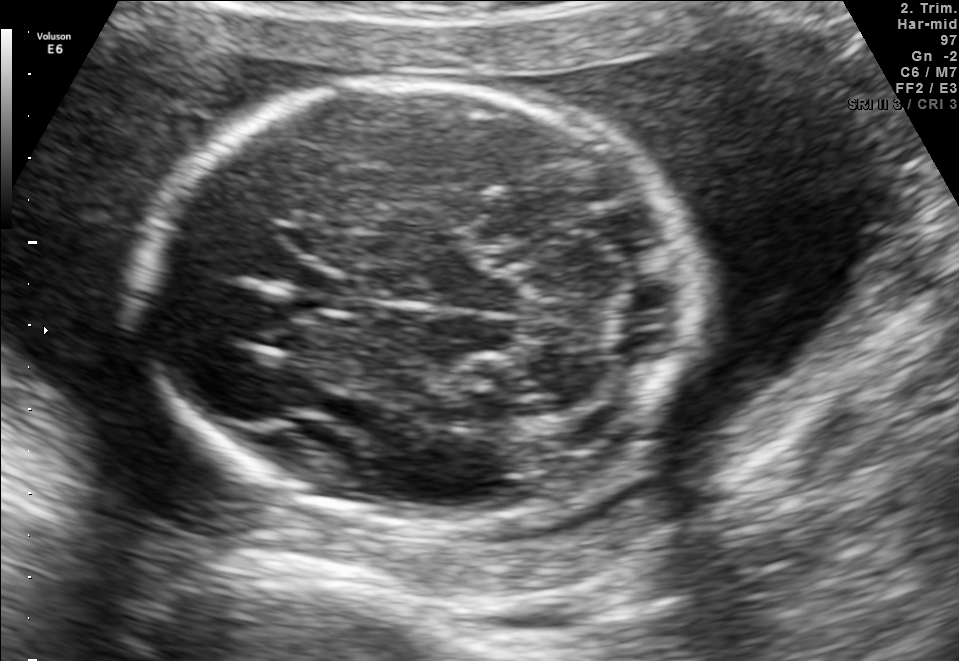
This is a 2D ultrasound frame. Does it show fetal abdomen, fetal brain, fetal femur, fetal thorax, maternal cervix, or other? If it's fetal brain and one of the three standard brain planes (trans-thalamic, trans-cerebellum, trans-ventricular), name which.

Fetal brain (trans-cerebellum plane)